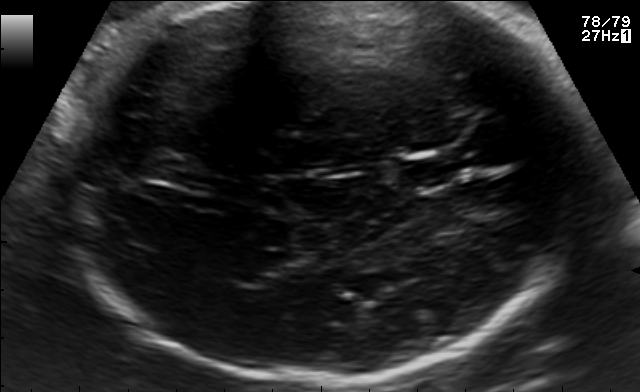
Fetal brain, trans-thalamic plane. Locate the cavum septum pellucidum.

CSP: [398,153,456,193]